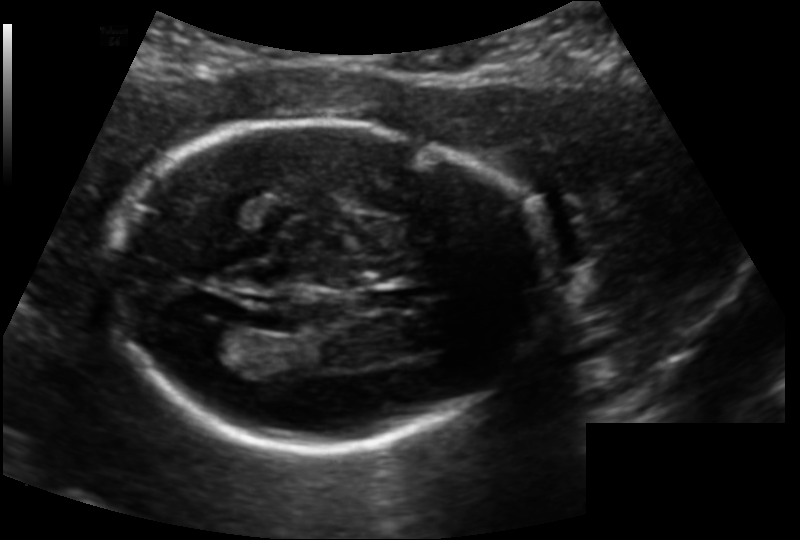
Fetal head ultrasound. Image width: 111.5 mm. Locate the lateral ventricle.

Lateral ventricle: [184,318,242,358]